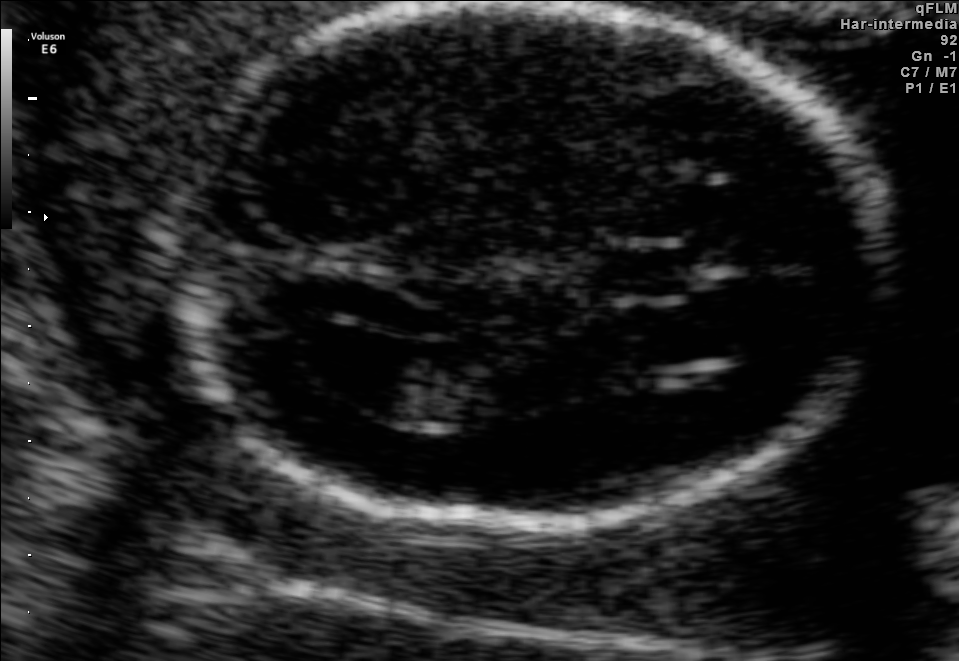
Fetal brain, trans-ventricular plane. Give [x1,y1,x2,y2] bounding boxes for each visible structure among: fetal head, CSP, LV.

Head: [141,3,908,546]
CSP: [600,246,709,297]
Lateral ventricle: [276,307,443,421]